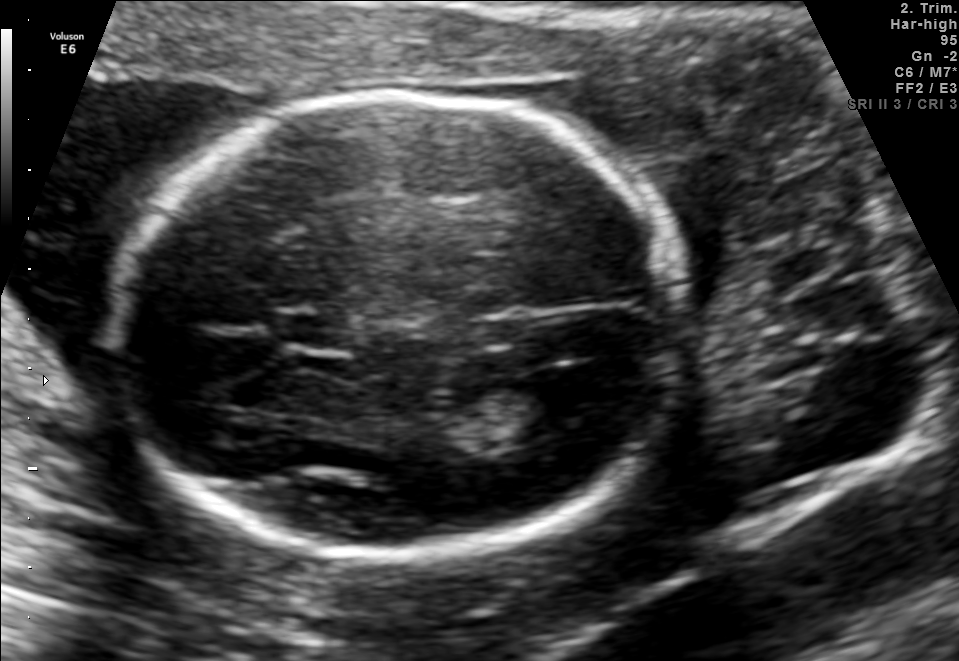
Fetal brain, trans-ventricular plane. Locate the fetal head.

Head: [103,86,700,567]